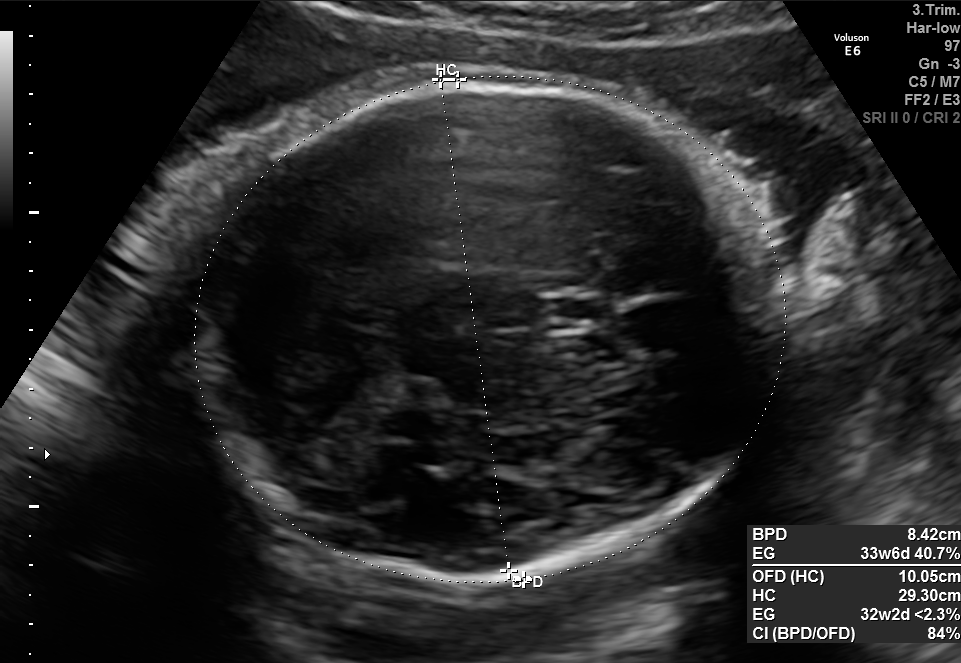
In this fetal brain, trans-thalamic plane, give bounding boxes for the head outline, cavum septum pellucidum (CSP), and lateral ventricle (LV), where visible.

Head: [193,73,786,582]
CSP: [540,294,616,331]